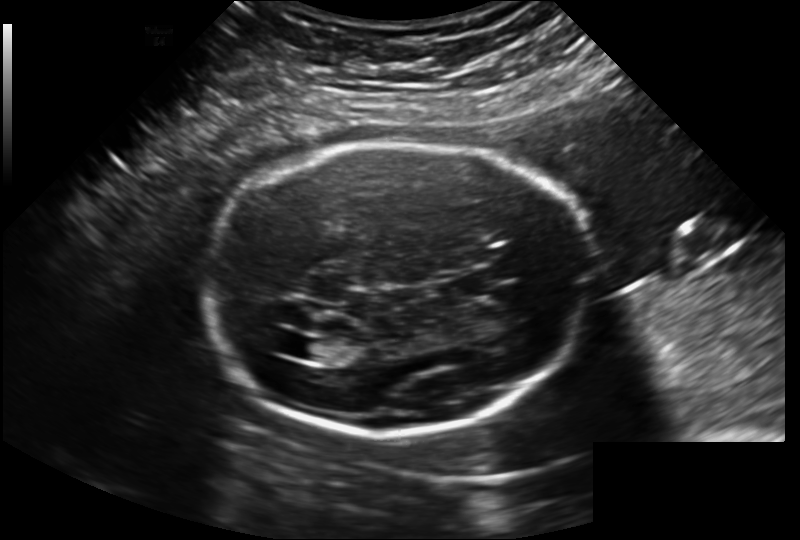
Fetal head ultrasound. Image width: 161.6 mm. Locate the lateral ventricle.

Lateral ventricle: [285,333,327,363]